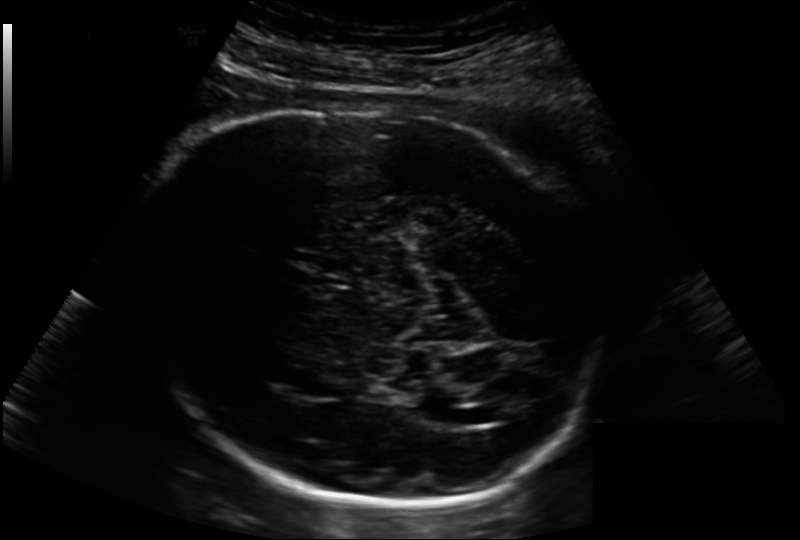
In this fetal head ultrasound, give bounding boxes for the head outline, cavum septum pellucidum (CSP), and lateral ventricle (LV), where visible. Image width: 161.6 mm.

Head: [123,105,601,502]